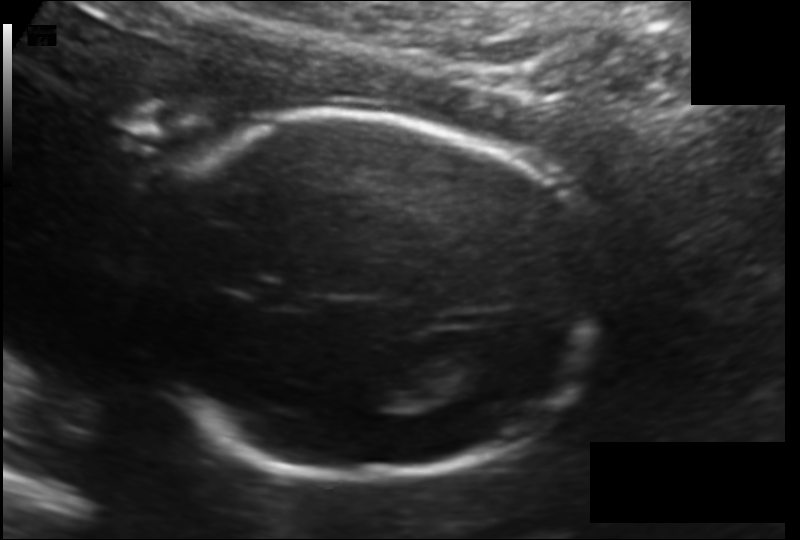
In this fetal head ultrasound, give bounding boxes for the head outline, cavum septum pellucidum (CSP), and lateral ventricle (LV), where visible. Image width: 107.8 mm.

Head: [133,112,598,480]